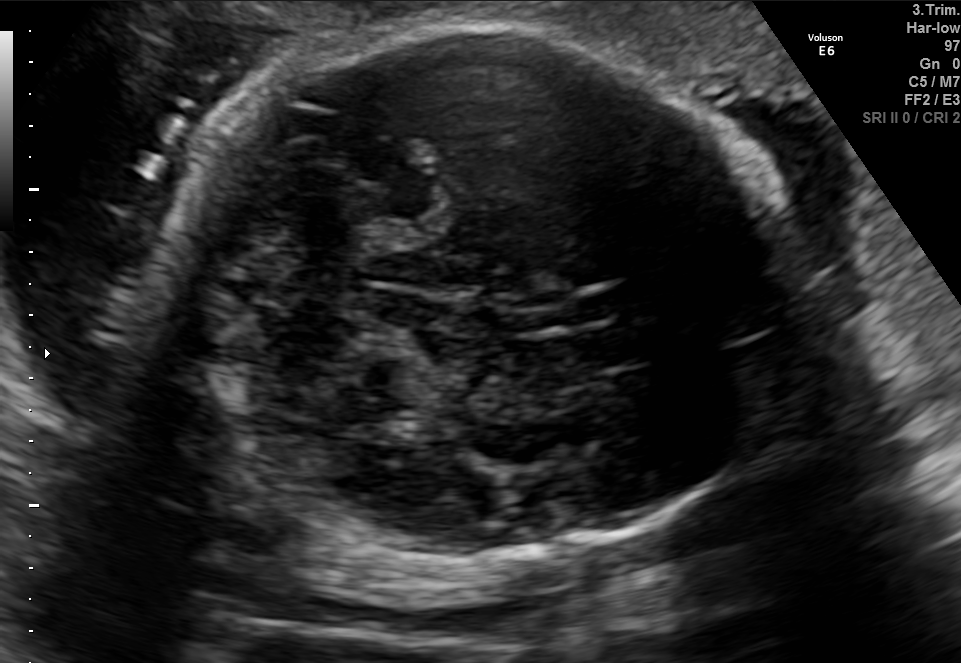
Fetal brain, trans-cerebellum plane. Locate the fetal head and, if visible, the cavum septum pellucidum (CSP) and lateral ventricle (LV). Give bounding boxes as [x1,y1,x2,y2].

Head: [162,26,795,561]